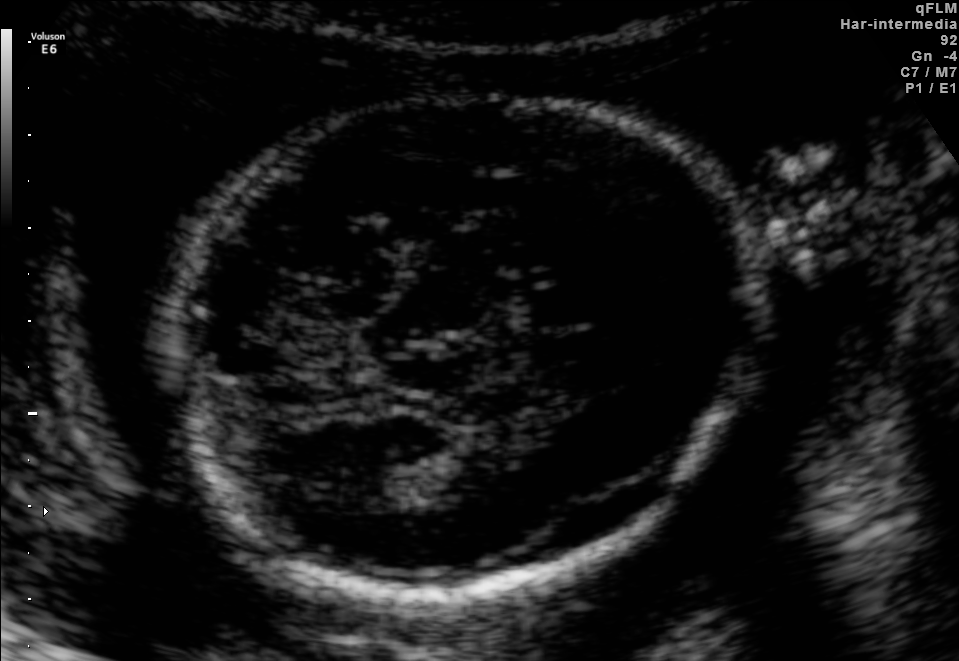
Fetal brain, trans-thalamic plane. Where is the fetal head?

Head bounding box: [167,92,752,593]